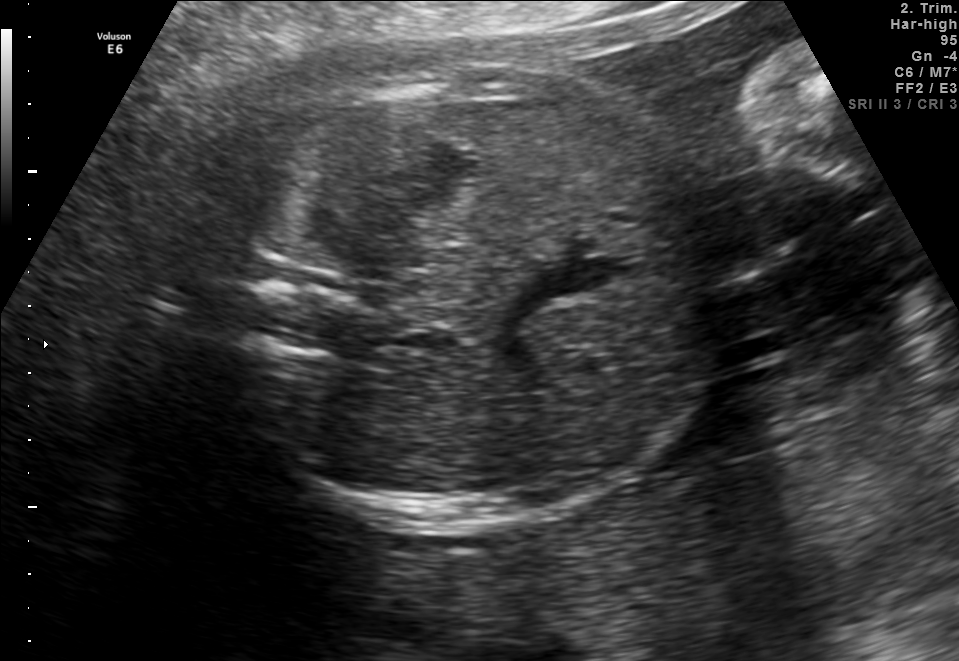
Classify this ultrasound image as one of these — fetal abdomen, fetal brain, fetal femur, fetal thorax, maternal cervix, or other. If it's fetal brain and one of the three standard brain planes (trans-thalamic, trans-cerebellum, trans-ventricular), name which.

Fetal abdomen